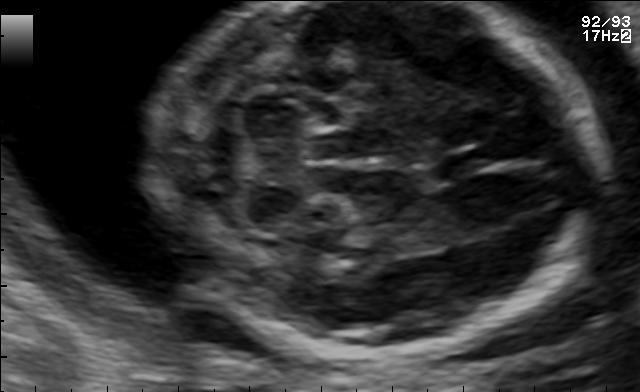
Fetal brain, trans-cerebellum plane. Locate the fetal head.

Head: [153,2,601,355]